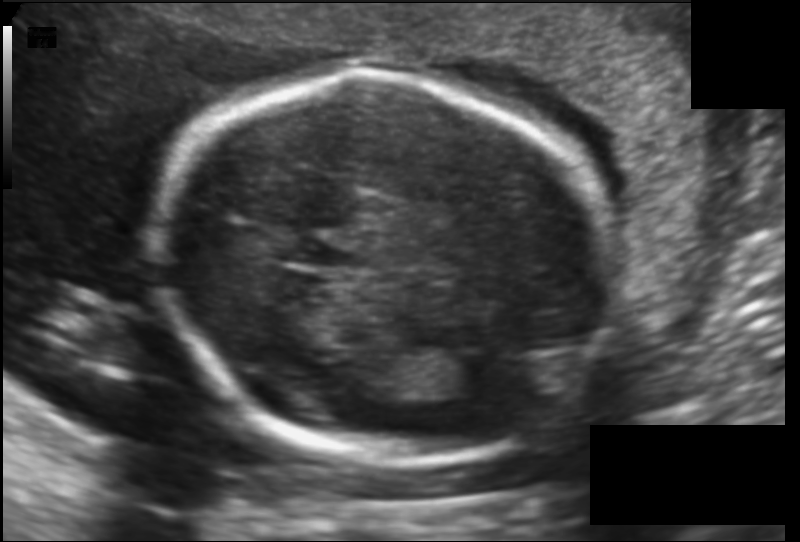
Estimate the fetal head circumference from this 2D ultrasound.

Head circumference: 179.9 mm (image width 103.7 mm).